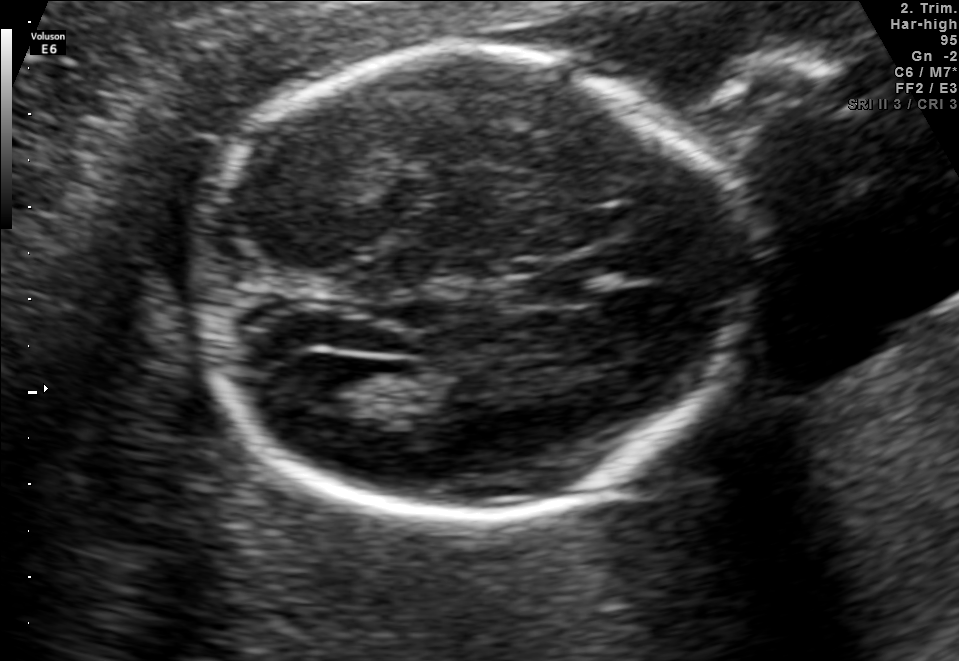
Fetal brain, trans-ventricular plane. Locate the lateral ventricle.

Lateral ventricle: [286,349,376,419]